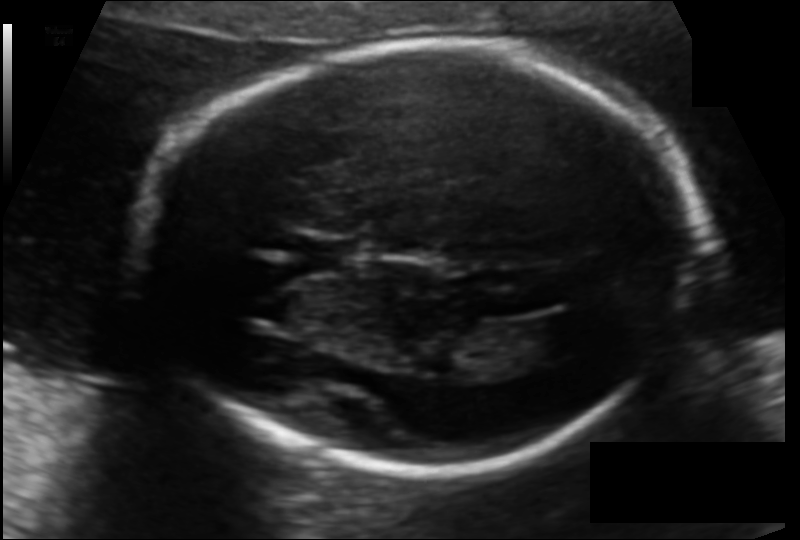
Fetal head ultrasound. Image width: 97.4 mm. Where is the lateral ventricle?

Lateral ventricle bounding box: [512,309,589,365]